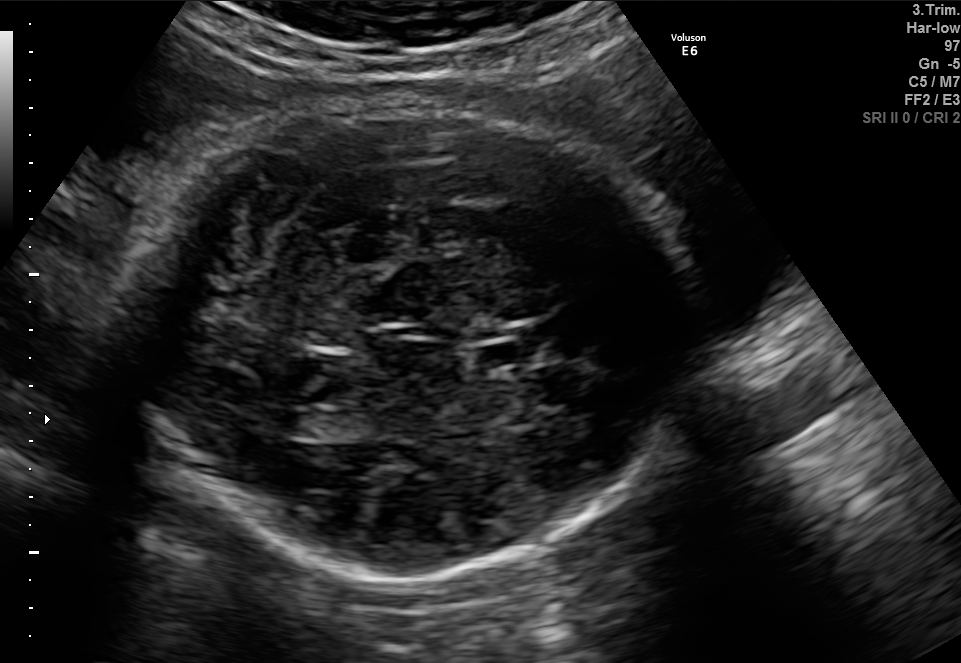
Fetal brain, trans-ventricular plane. Locate the fetal head.

Head: [127,101,701,582]